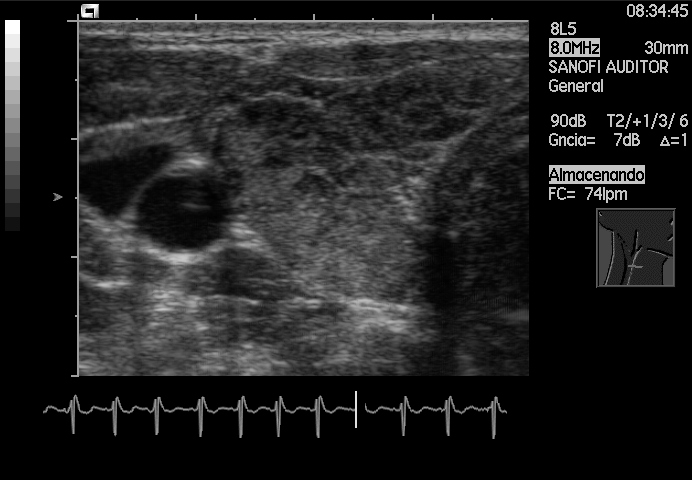
Classify this ultrasound image as one of these — fetal abdomen, fetal brain, fetal femur, fetal thorax, maternal cervix, or other. If it's fetal brain and one of the three standard brain planes (trans-thalamic, trans-cerebellum, trans-ventricular), name which.

Other